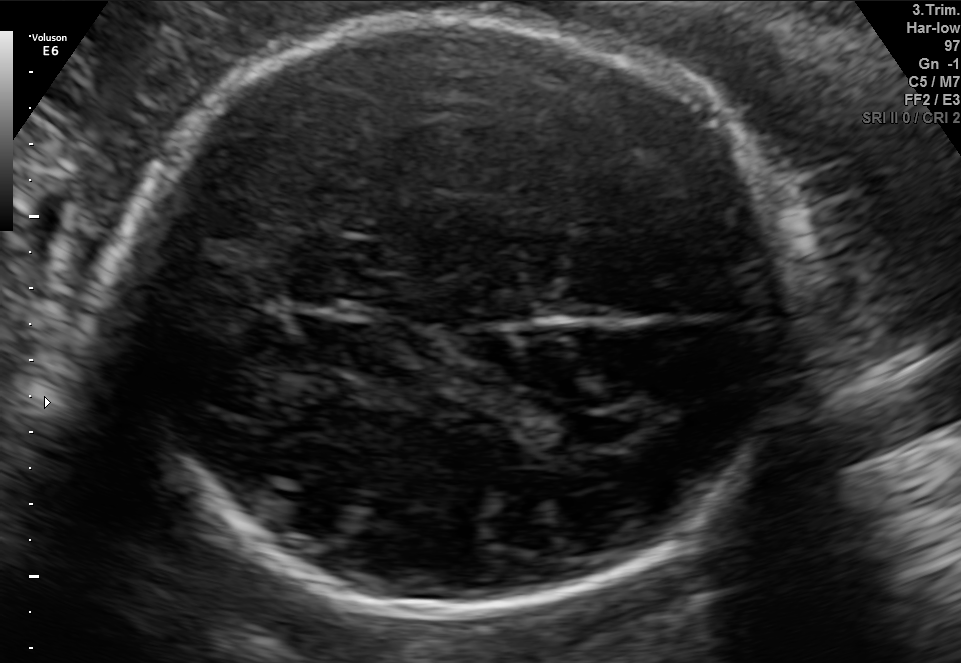
Fetal brain, trans-thalamic plane. Locate the fetal head.

Head: [131,14,800,627]